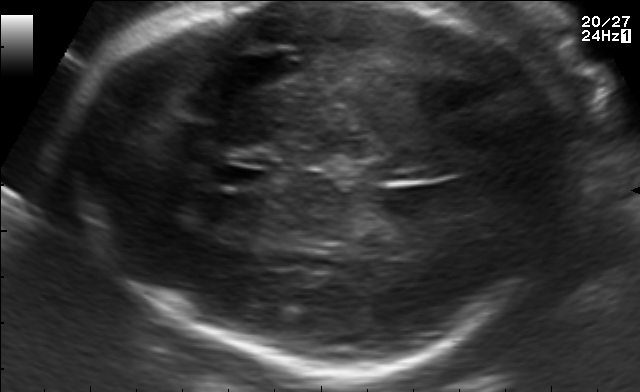
Fetal brain, trans-thalamic plane. Give [x1,y1,x2,y2] bounding boxes for each visible structure among: fetal head, CSP, LV.

Head: [46,4,561,362]
CSP: [215,164,267,190]